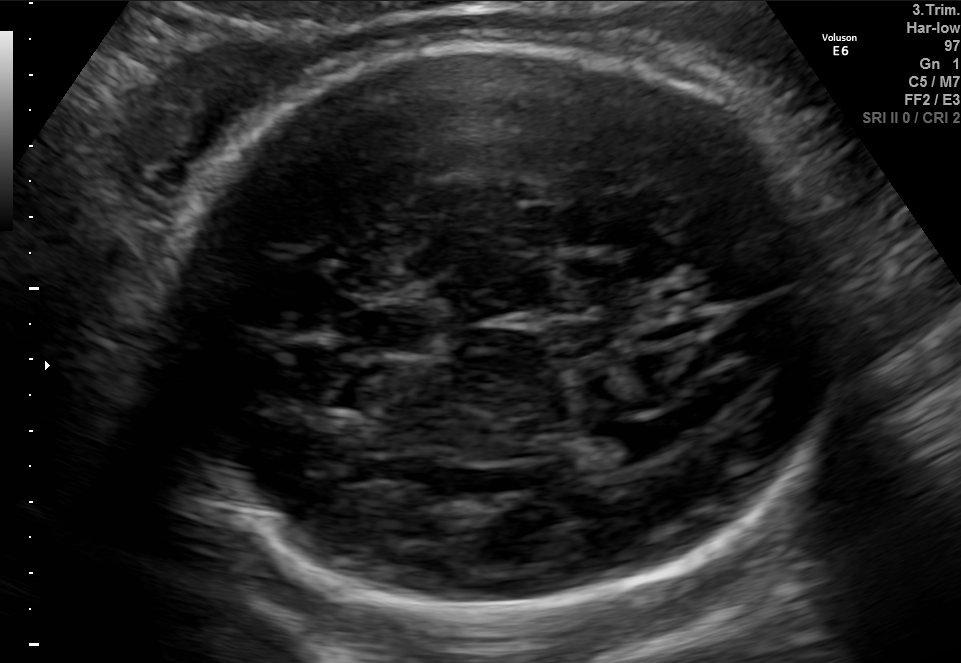
In this fetal brain, trans-ventricular plane, give bounding boxes for the head outline, cavum septum pellucidum (CSP), and lateral ventricle (LV), where visible.

Head: [144,38,867,617]
CSP: [360,306,433,354]
Lateral ventricle: [598,410,688,473]